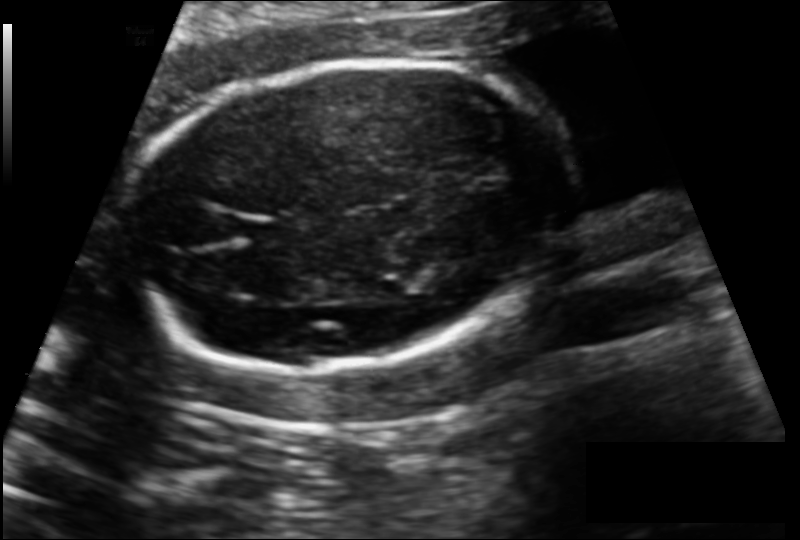
What is the fetal head circumference? Image width is 111.1 mm.

166.2 mm